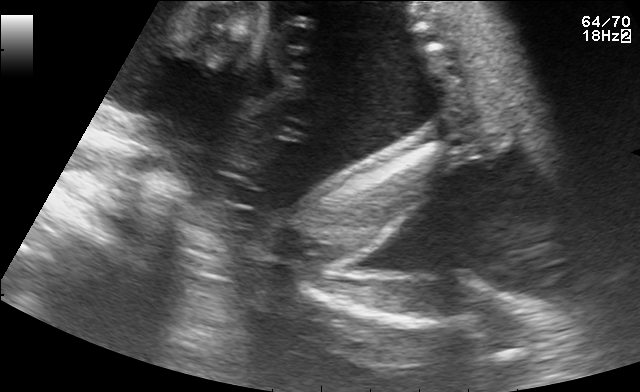
Classify this ultrasound image as one of these — fetal abdomen, fetal brain, fetal femur, fetal thorax, maternal cervix, or other. If it's fetal brain and one of the three standard brain planes (trans-thalamic, trans-cerebellum, trans-ventricular), name which.

Other